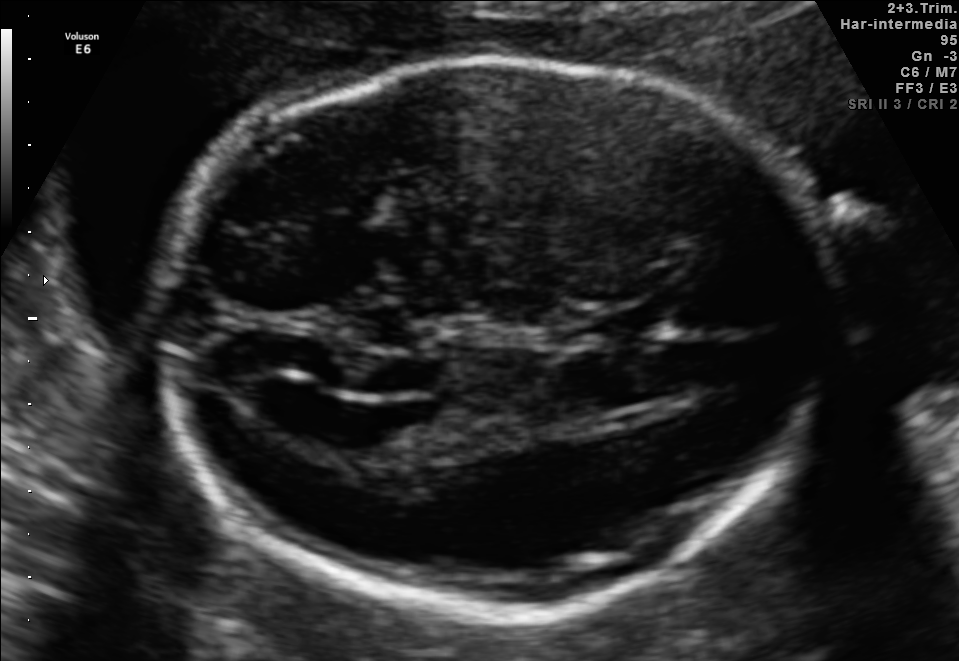
Fetal brain, trans-ventricular plane. Locate the fetal head.

Head: [143,47,864,626]